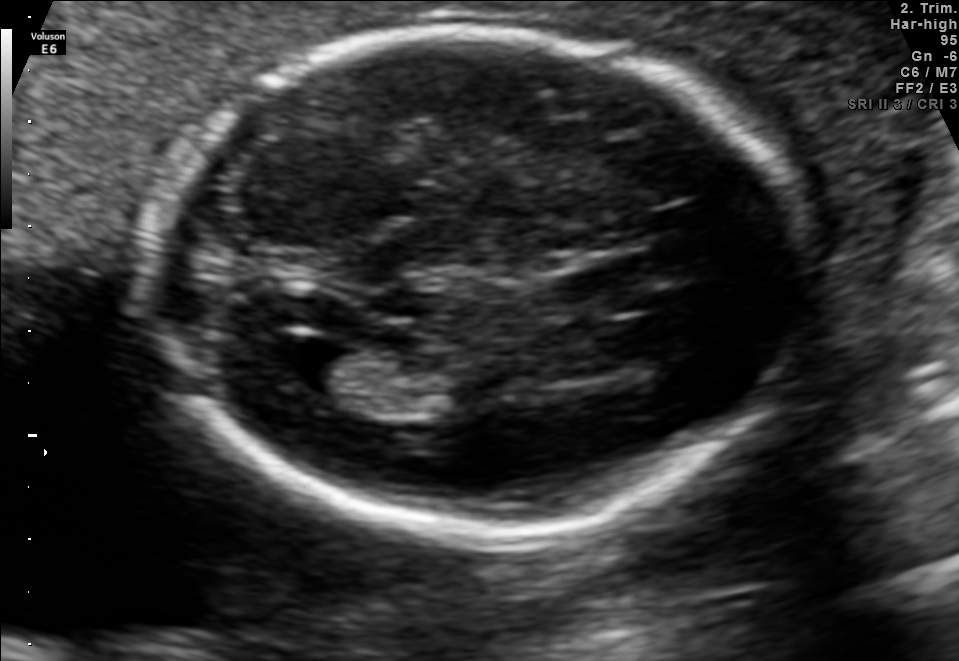
Fetal brain, trans-ventricular plane. Locate the lateral ventricle.

Lateral ventricle: [249,314,361,403]